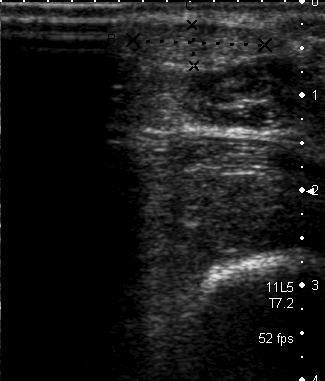
This is a 2D ultrasound frame. Does it show fetal abdomen, fetal brain, fetal femur, fetal thorax, maternal cervix, or other? If it's fetal brain and one of the three standard brain planes (trans-thalamic, trans-cerebellum, trans-ventricular), name which.

Other